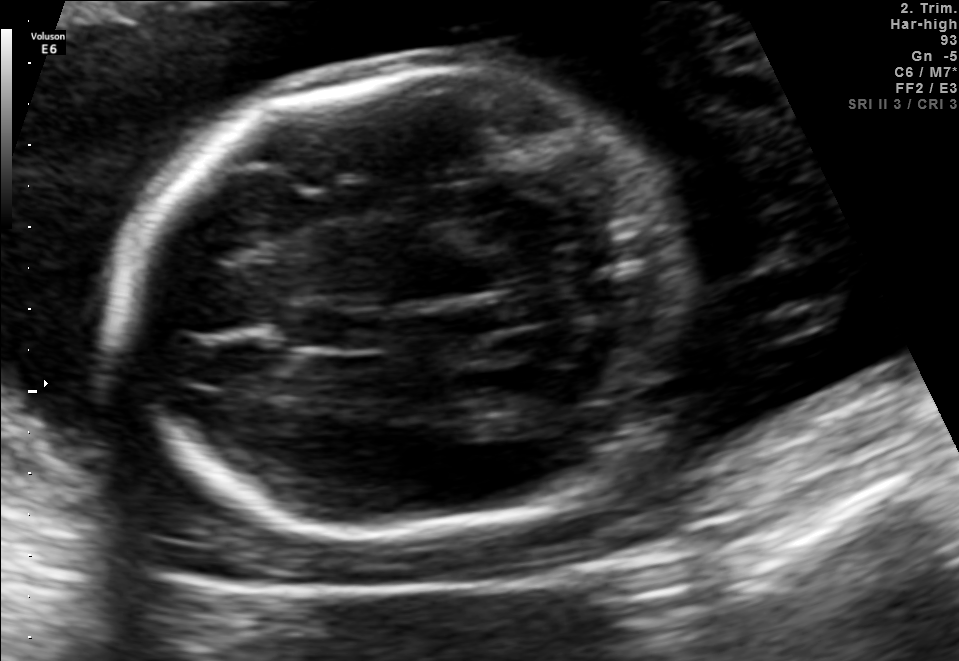
In this fetal brain, trans-cerebellum plane, give bounding boxes for the head outline, cavum septum pellucidum (CSP), and lateral ventricle (LV), where visible.

Head: [122,66,673,545]
CSP: [289,311,375,352]